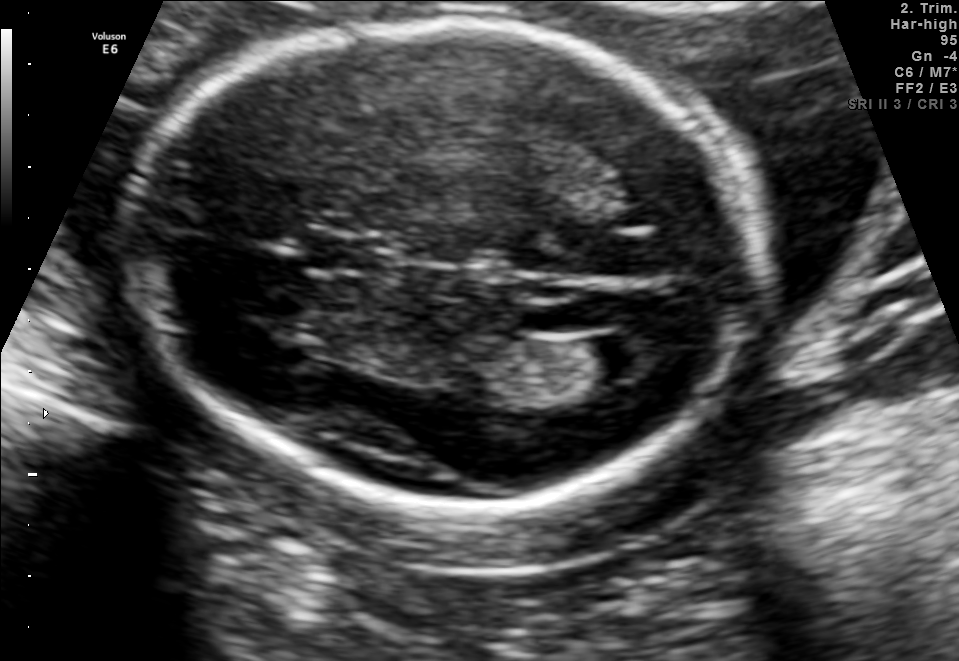
In this fetal brain, trans-ventricular plane, give the bounding box of the cavum septum pellucidum.

[297,223,402,287]